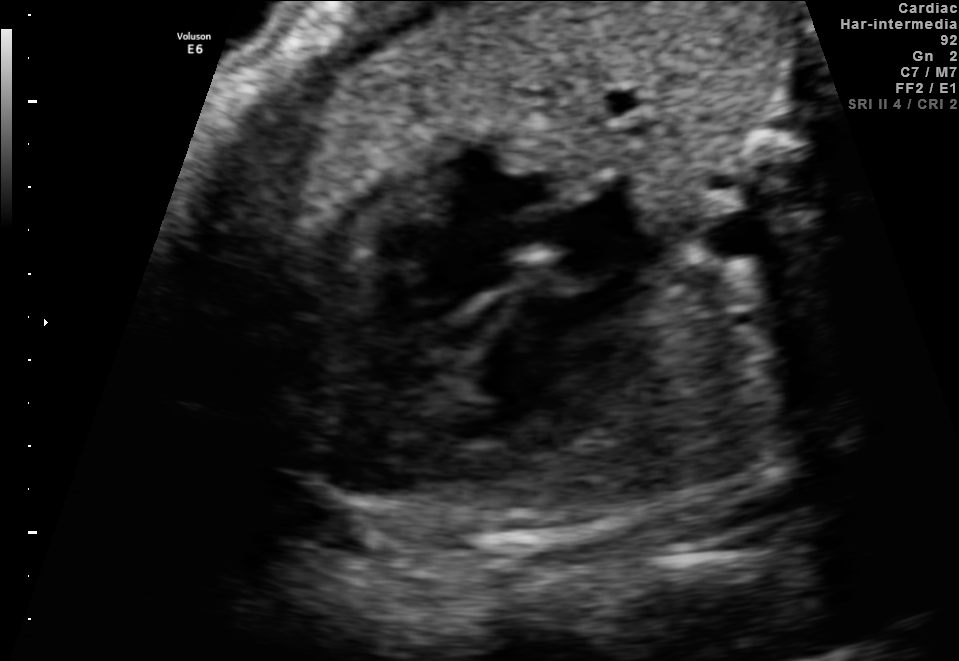
Identify the standard plane in this ultrasound image: fetal abdomen, fetal brain, fetal femur, fetal thorax, maternal cervix, or other. If it's fetal brain and one of the three standard brain planes (trans-thalamic, trans-cerebellum, trans-ventricular), name which.

Fetal thorax